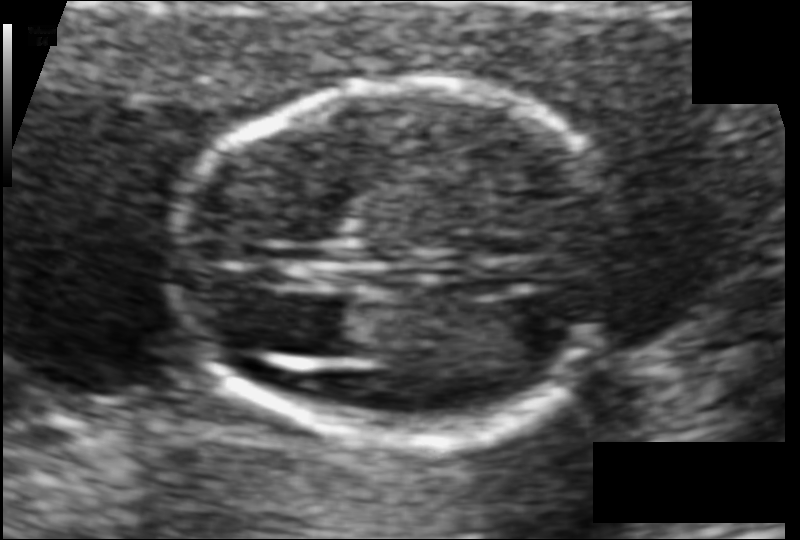
Fetal head ultrasound. Image width: 61.4 mm. Where is the fetal head?

Head bounding box: [175,86,620,436]